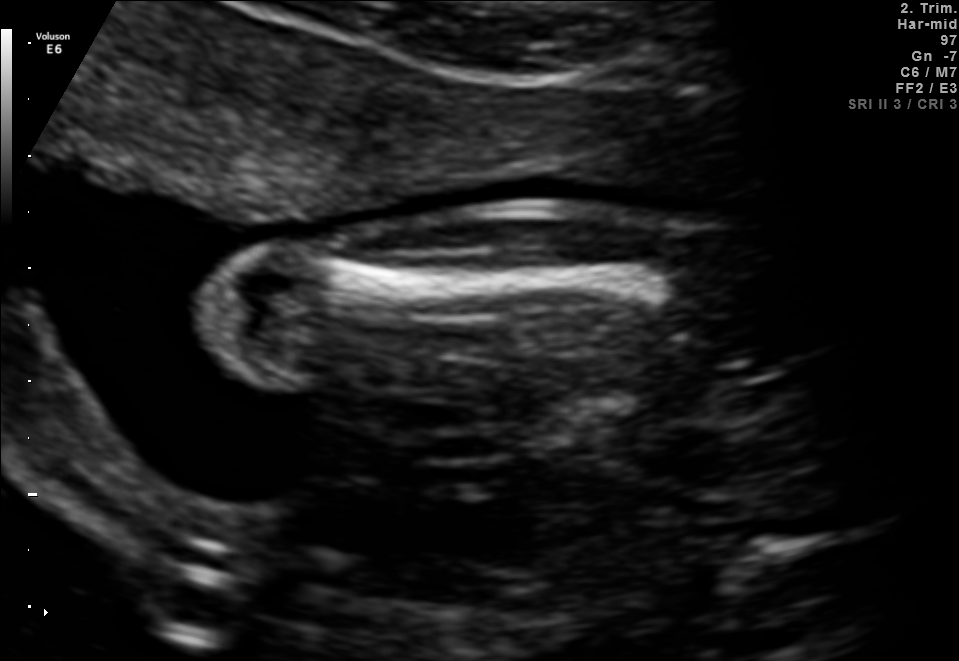
This is a 2D ultrasound frame. Does it show fetal abdomen, fetal brain, fetal femur, fetal thorax, maternal cervix, or other? If it's fetal brain and one of the three standard brain planes (trans-thalamic, trans-cerebellum, trans-ventricular), name which.

Fetal femur